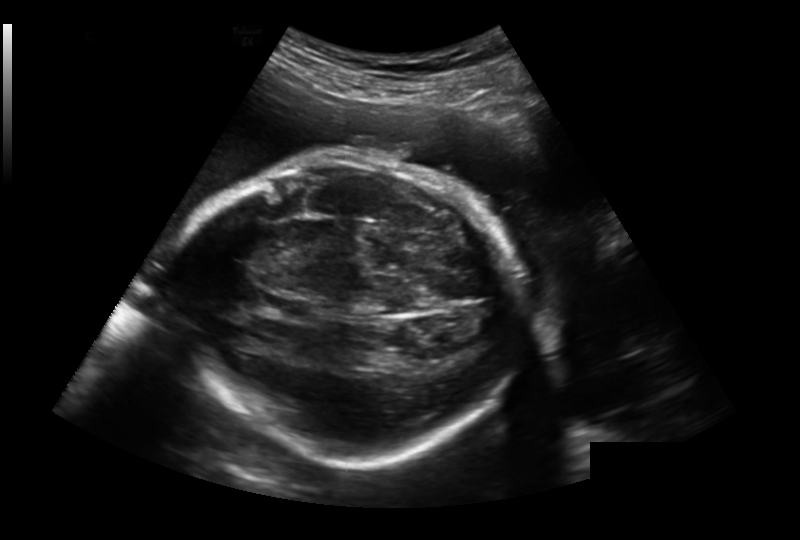
Estimate the fetal head circumference from this 2D ultrasound.

Head circumference: 274.2 mm (image width 206.8 mm).